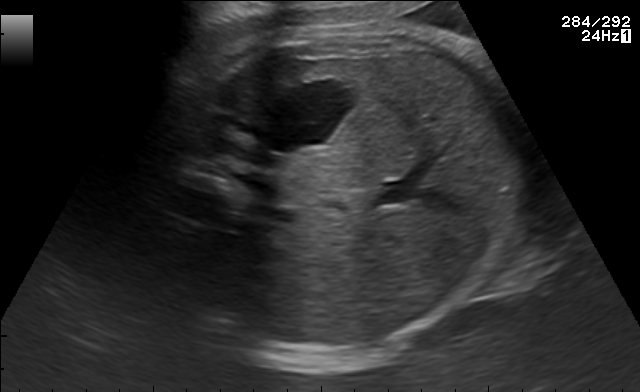
Which standard ultrasound plane is shown: fetal abdomen, fetal brain, fetal femur, fetal thorax, maternal cervix, or other? If it's fetal brain and one of the three standard brain planes (trans-thalamic, trans-cerebellum, trans-ventricular), name which.

Fetal abdomen